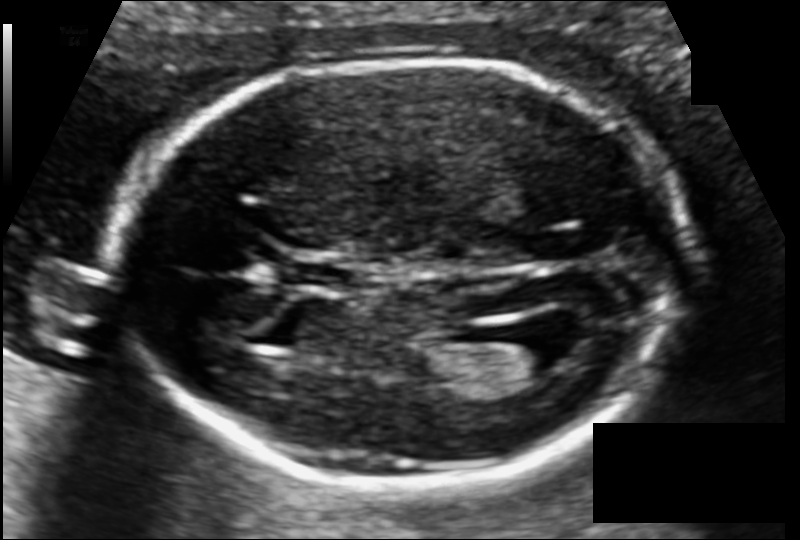
In this fetal head ultrasound, give the bounding box of the fetal head. Image width: 82.9 mm.

[115,60,683,484]